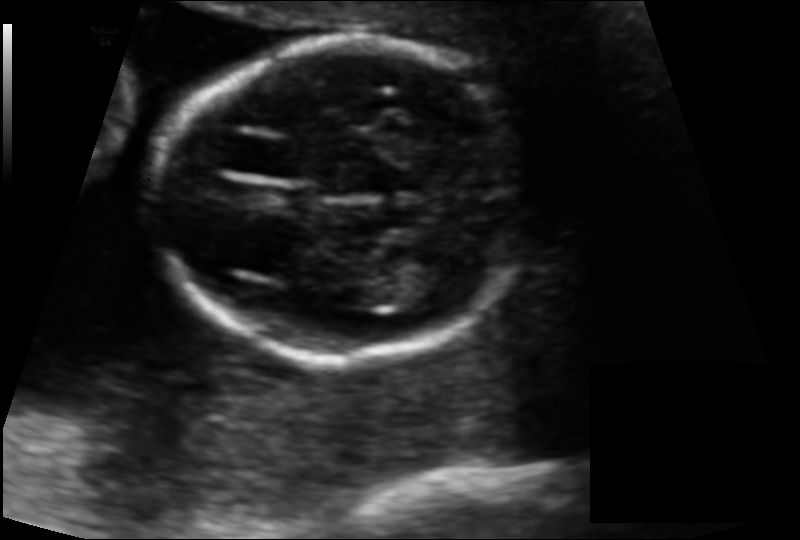
Fetal head ultrasound. Image width: 92.0 mm. Locate the fetal head and, if visible, the cavum septum pellucidum (CSP) and lateral ventricle (LV). Give bounding boxes as [x1,y1,x2,y2].

Head: [153,43,525,359]